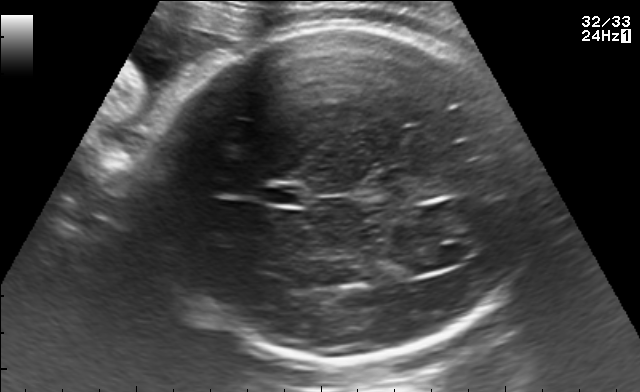
Fetal brain, trans-ventricular plane. Locate the fetal head and, if visible, the cavum septum pellucidum (CSP) and lateral ventricle (LV). Give bounding boxes as [x1,y1,x2,y2].

Head: [143,21,537,370]
CSP: [269,186,303,204]
Lateral ventricle: [408,245,459,276]